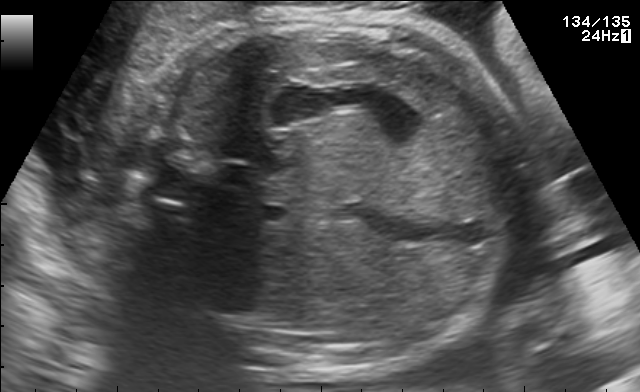
This is a 2D ultrasound frame. Does it show fetal abdomen, fetal brain, fetal femur, fetal thorax, maternal cervix, or other? If it's fetal brain and one of the three standard brain planes (trans-thalamic, trans-cerebellum, trans-ventricular), name which.

Fetal abdomen